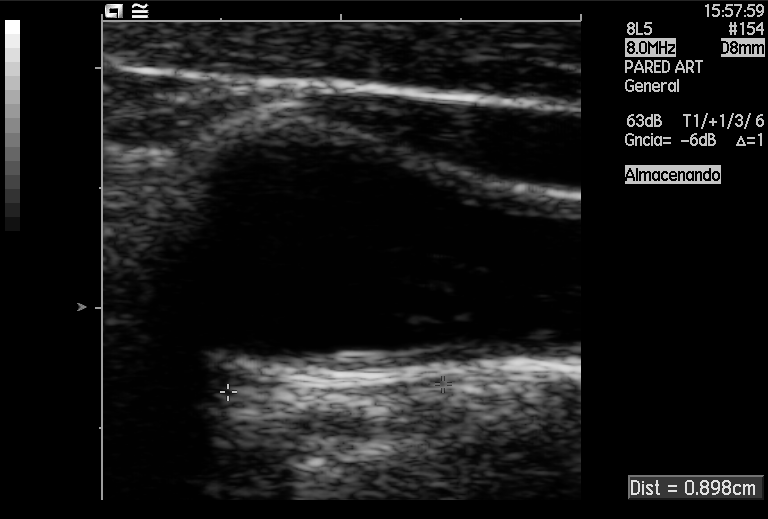
Identify the standard plane in this ultrasound image: fetal abdomen, fetal brain, fetal femur, fetal thorax, maternal cervix, or other. If it's fetal brain and one of the three standard brain planes (trans-thalamic, trans-cerebellum, trans-ventricular), name which.

Other